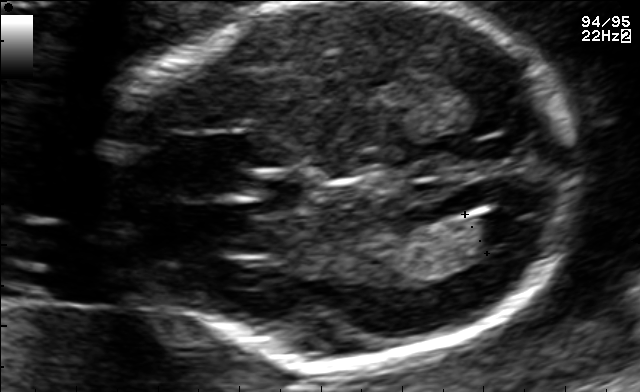
In this fetal brain, trans-ventricular plane, give the bounding box of the lateral ventricle.

[465,200,538,252]